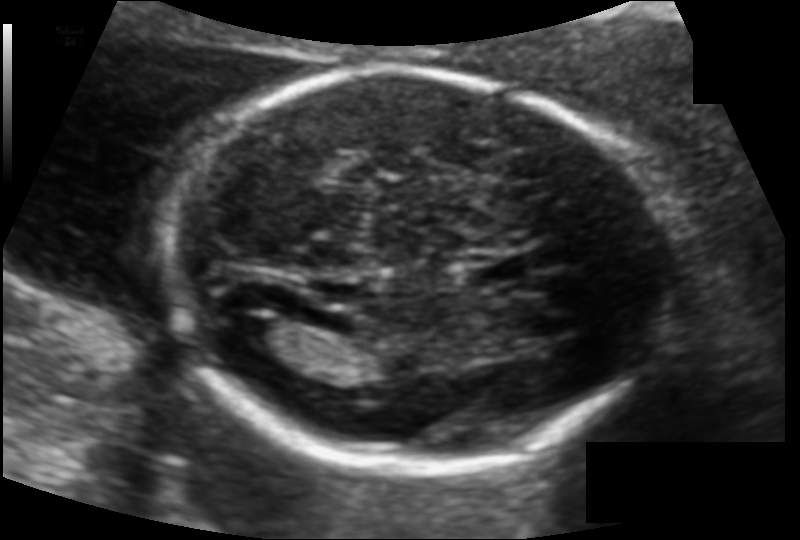
In this fetal head ultrasound, give the bounding box of the cavum septum pellucidum. Image width: 91.9 mm.

[465,249,534,295]